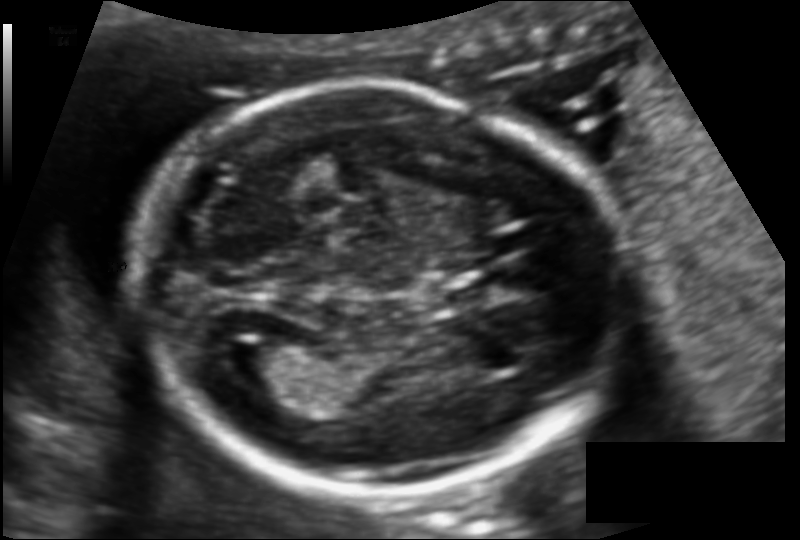
In this fetal head ultrasound, give bounding boxes for the head outline, cavum septum pellucidum (CSP), and lateral ventricle (LV), where visible. Image width: 89.5 mm.

Head: [134,90,614,494]
Lateral ventricle: [205,330,290,396]